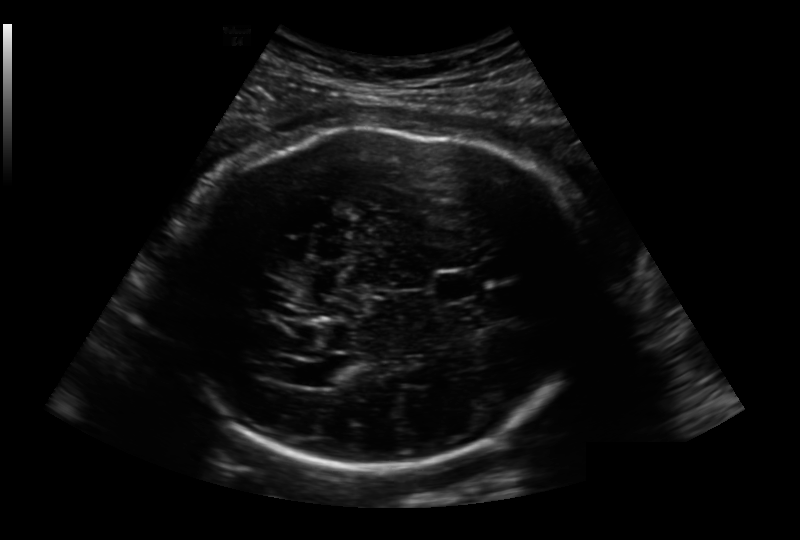
Fetal head ultrasound. Image width: 188.6 mm. Where is the lateral ventricle?

Lateral ventricle bounding box: [310,364,352,386]